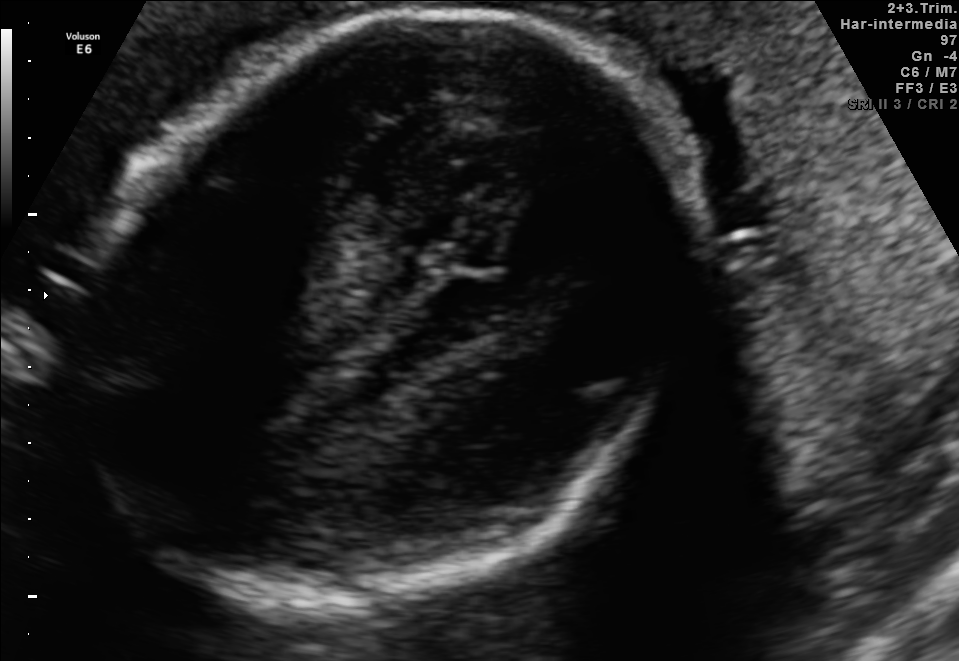
Which standard ultrasound plane is shown: fetal abdomen, fetal brain, fetal femur, fetal thorax, maternal cervix, or other? If it's fetal brain and one of the three standard brain planes (trans-thalamic, trans-cerebellum, trans-ventricular), name which.

Fetal brain (trans-thalamic plane)